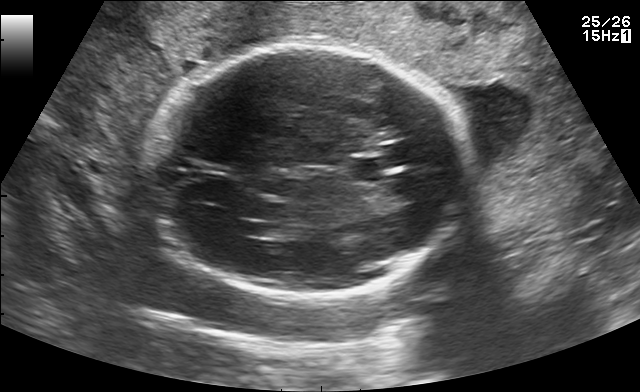
Which standard ultrasound plane is shown: fetal abdomen, fetal brain, fetal femur, fetal thorax, maternal cervix, or other? If it's fetal brain and one of the three standard brain planes (trans-thalamic, trans-cerebellum, trans-ventricular), name which.

Fetal brain (trans-ventricular plane)